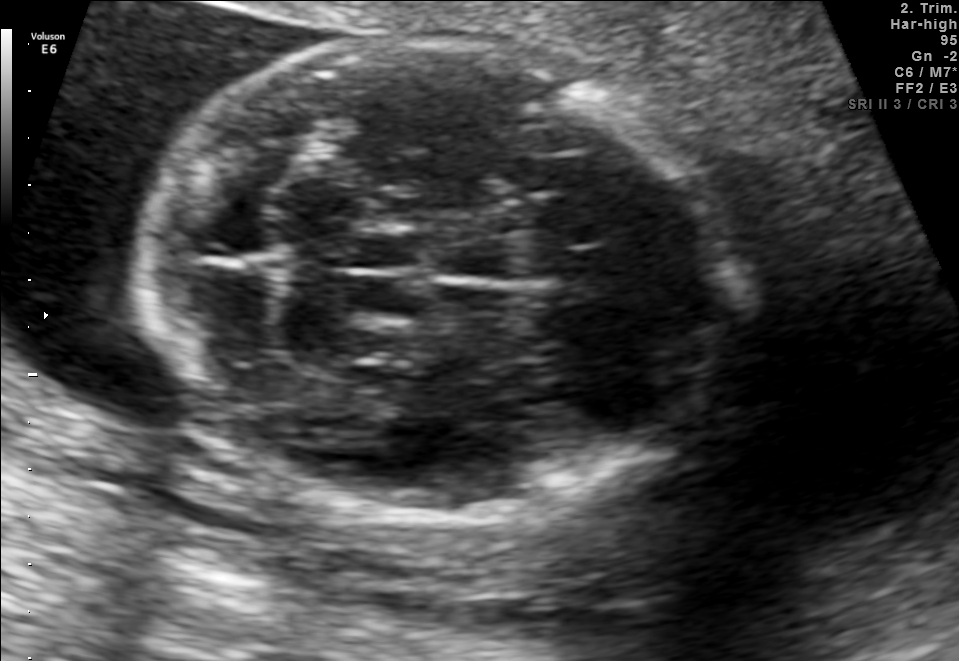
Which standard ultrasound plane is shown: fetal abdomen, fetal brain, fetal femur, fetal thorax, maternal cervix, or other? If it's fetal brain and one of the three standard brain planes (trans-thalamic, trans-cerebellum, trans-ventricular), name which.

Fetal brain (trans-cerebellum plane)